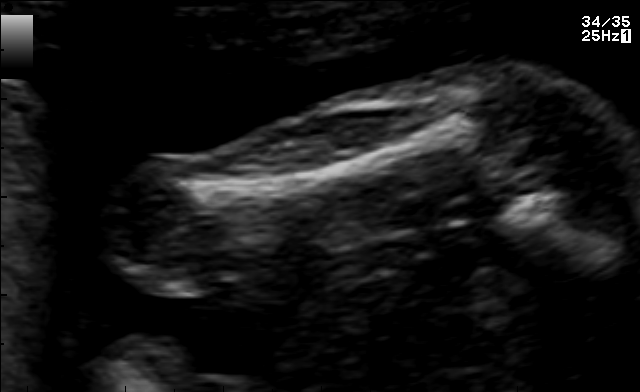
This is a 2D ultrasound frame. Does it show fetal abdomen, fetal brain, fetal femur, fetal thorax, maternal cervix, or other? If it's fetal brain and one of the three standard brain planes (trans-thalamic, trans-cerebellum, trans-ventricular), name which.

Fetal femur